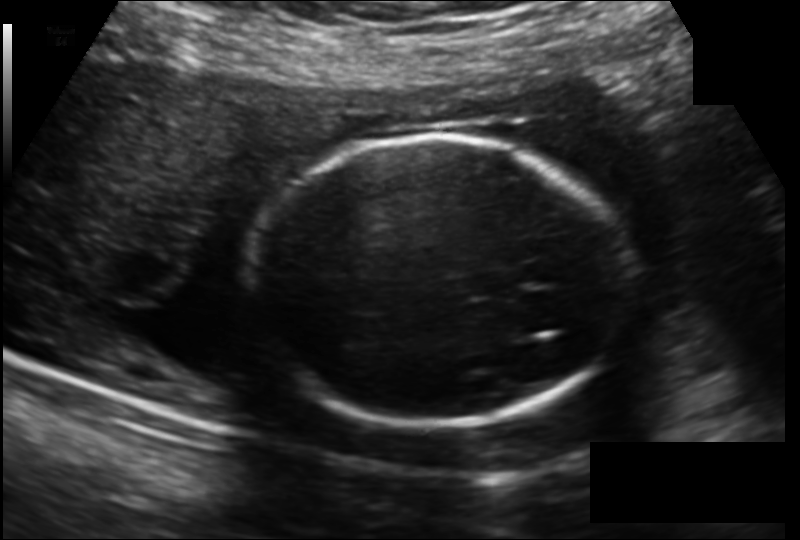
Fetal head ultrasound. Image width: 132.5 mm. Give [x1,y1,x2,y2] bounding boxes for each visible structure among: fetal head, CSP, LV.

Head: [251,140,624,426]